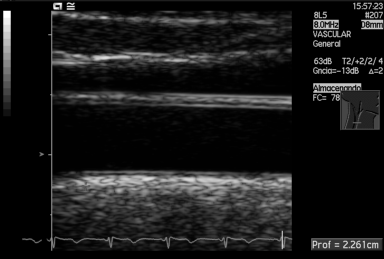
Classify this ultrasound image as one of these — fetal abdomen, fetal brain, fetal femur, fetal thorax, maternal cervix, or other. If it's fetal brain and one of the three standard brain planes (trans-thalamic, trans-cerebellum, trans-ventricular), name which.

Other